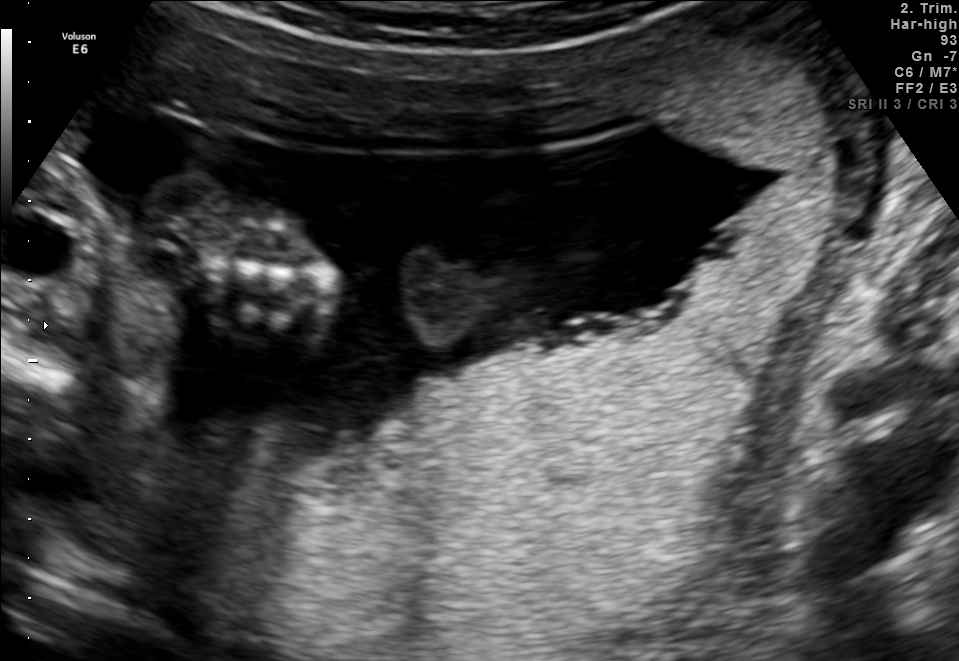
This is a 2D ultrasound frame. Does it show fetal abdomen, fetal brain, fetal femur, fetal thorax, maternal cervix, or other? If it's fetal brain and one of the three standard brain planes (trans-thalamic, trans-cerebellum, trans-ventricular), name which.

Other